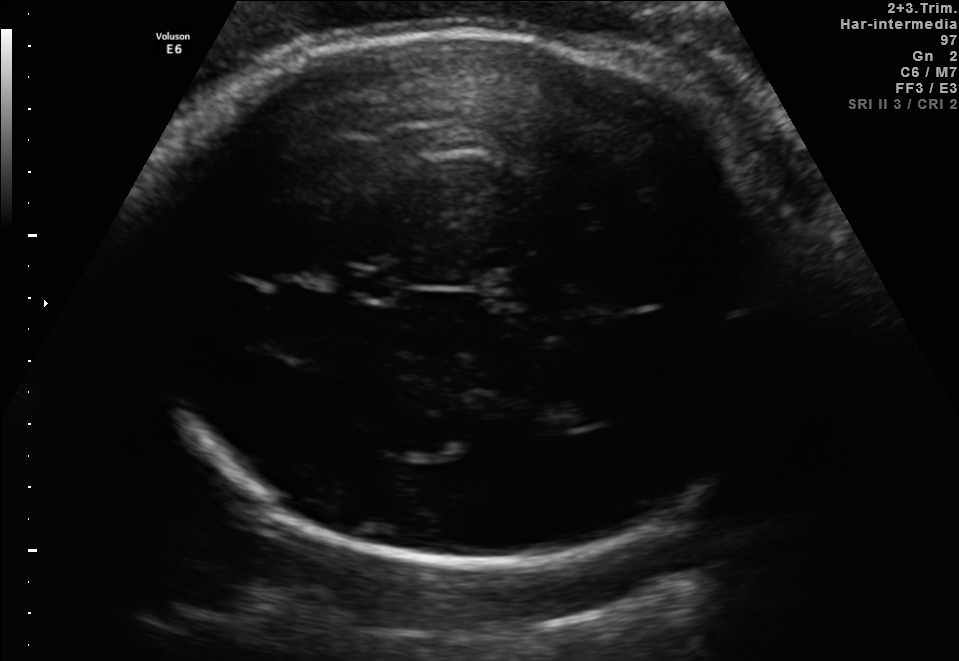
In this fetal brain, trans-thalamic plane, give the bounding box of the cavum septum pellucidum.

[351,270,396,300]